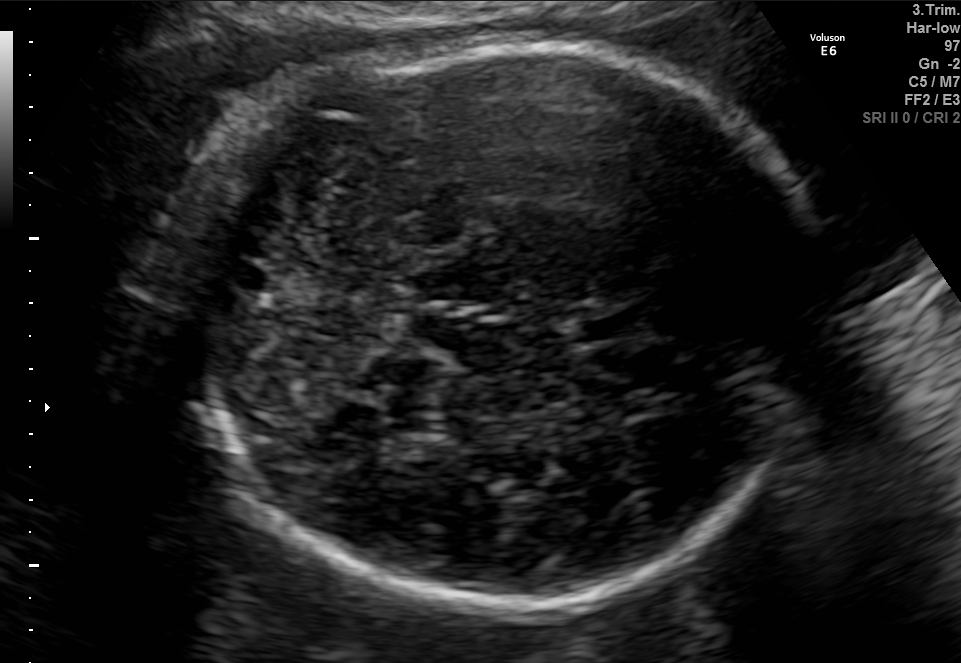
Fetal brain, trans-cerebellum plane. Locate the fetal head and, if visible, the cavum septum pellucidum (CSP) and lateral ventricle (LV). Give bounding boxes as [x1,y1,x2,y2].

Head: [220,48,805,615]
CSP: [571,309,645,345]